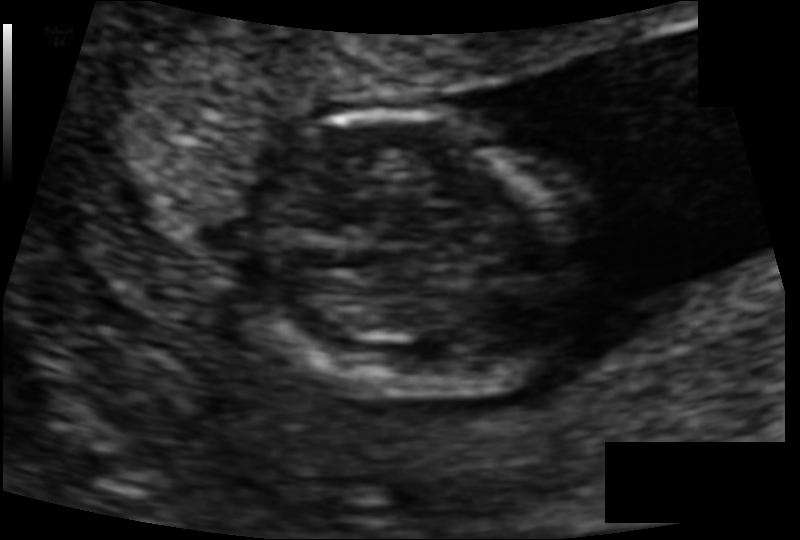
In this fetal head ultrasound, give the bounding box of the fetal head. Image width: 62.1 mm.

[247,114,596,399]